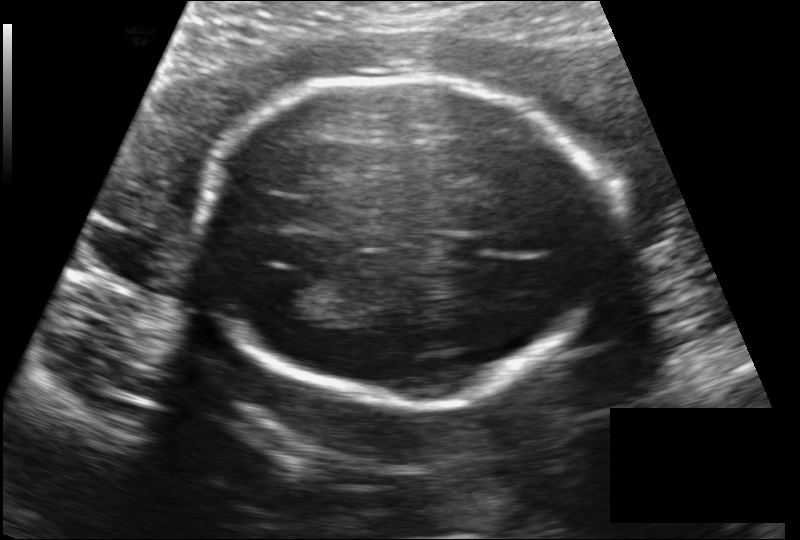
What is the fetal head circumference? Image width is 119.2 mm.

180.3 mm